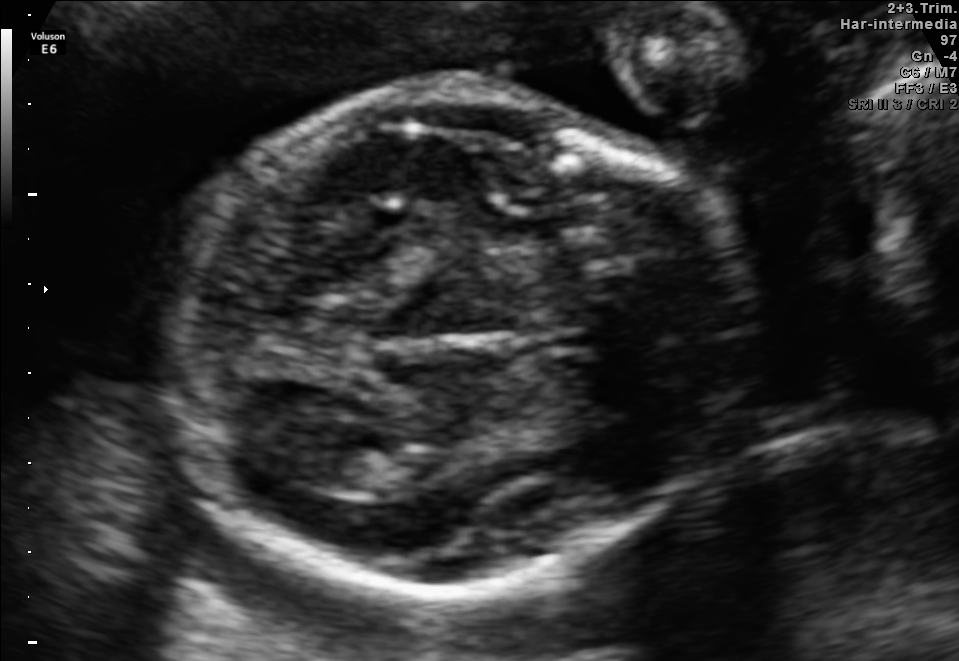
In this fetal brain, trans-thalamic plane, give the bounding box of the fetal head.

[161,90,758,601]